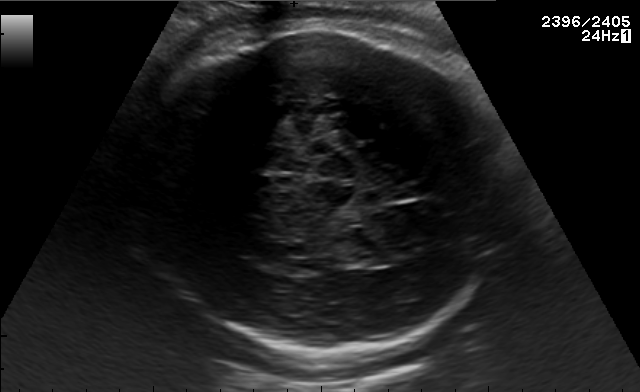
In this fetal brain, trans-thalamic plane, give the bounding box of the fetal head.

[139,27,506,353]